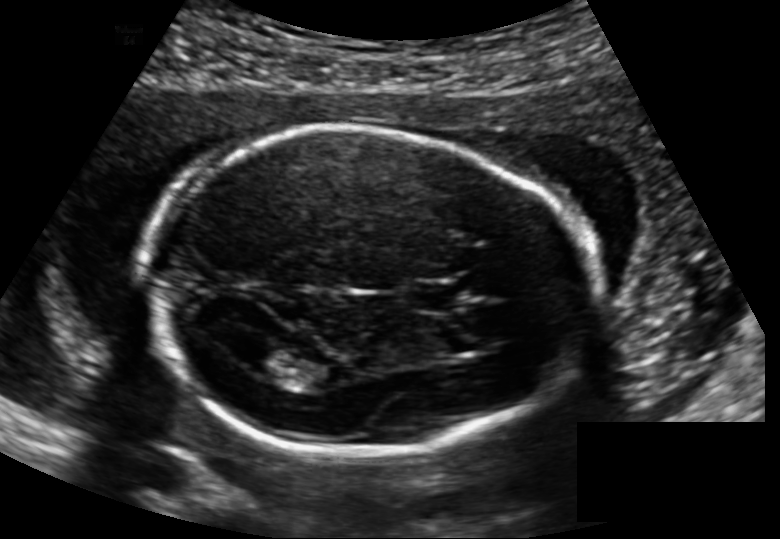
Fetal head ultrasound. Image width: 115.4 mm. Locate the fetal head and, if visible, the cavum septum pellucidum (CSP) and lateral ventricle (LV). Give bounding boxes as [x1,y1,x2,y2].

Head: [143,126,583,456]
CSP: [411,280,460,313]
Lateral ventricle: [239,338,295,382]